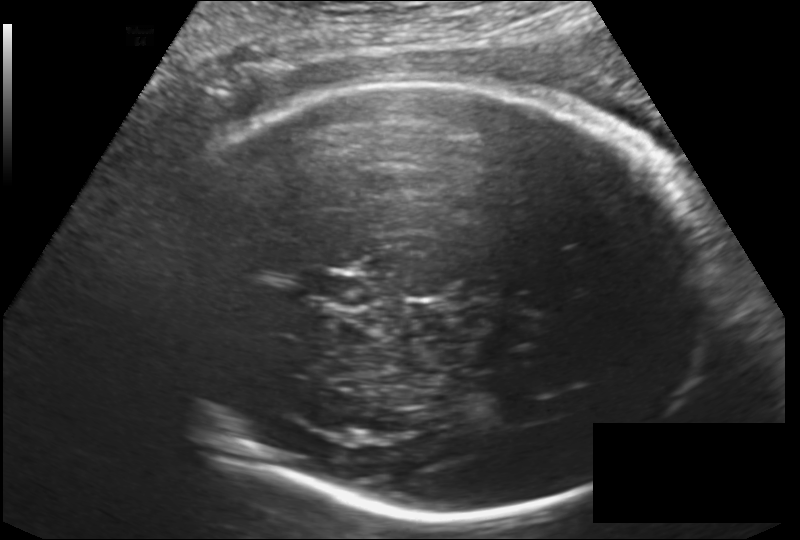
What is the fetal head circumference? Image width is 145.9 mm.

288.9 mm